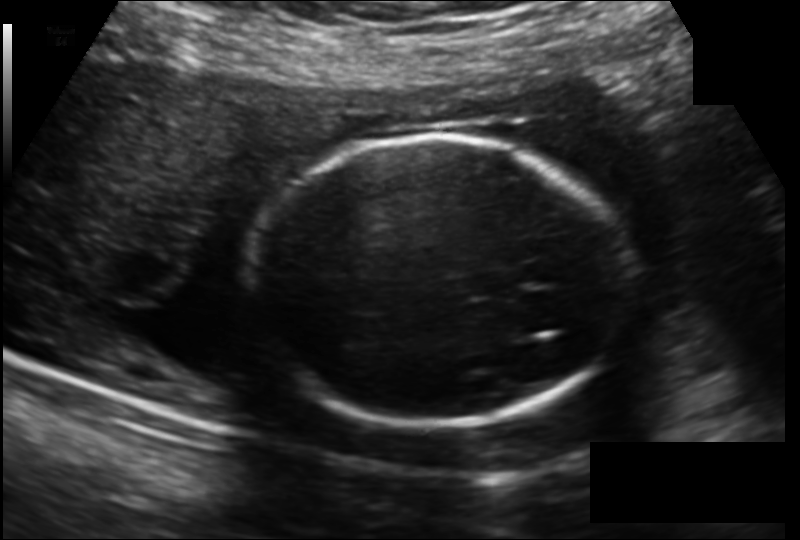
Measure the fetal head circumference shown in this ultrasound image. Image width: 132.5 mm.

Head circumference: 183.1 mm.